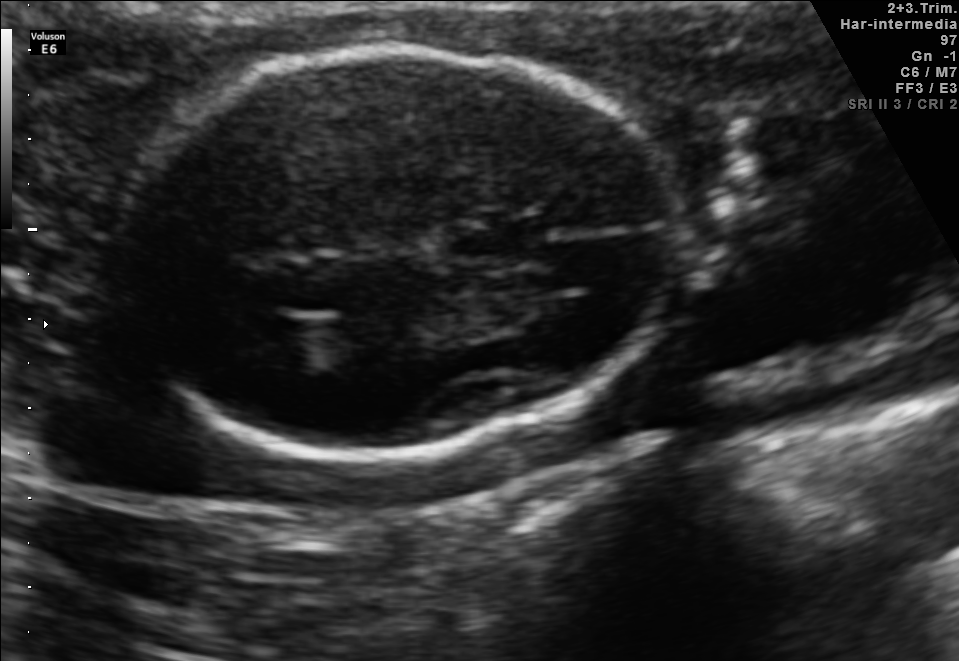
Which standard ultrasound plane is shown: fetal abdomen, fetal brain, fetal femur, fetal thorax, maternal cervix, or other? If it's fetal brain and one of the three standard brain planes (trans-thalamic, trans-cerebellum, trans-ventricular), name which.

Fetal brain (trans-thalamic plane)